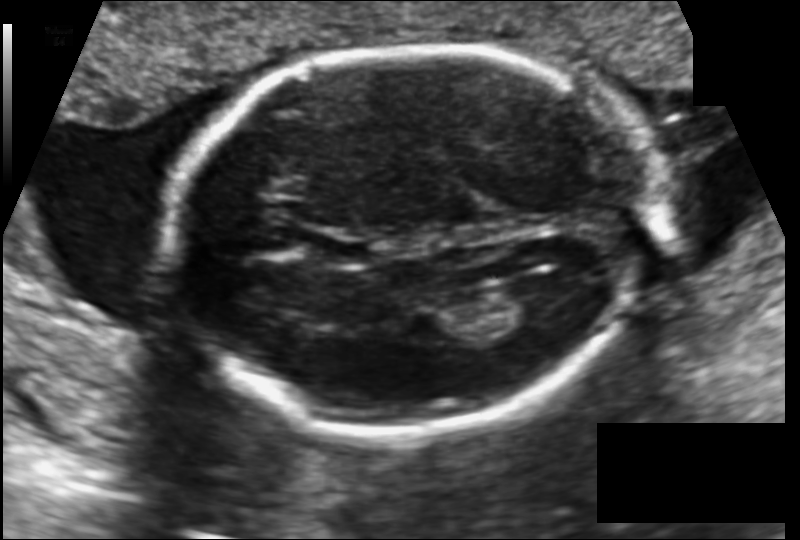
What is the fetal head circumference? Image width is 106.0 mm.

187.2 mm